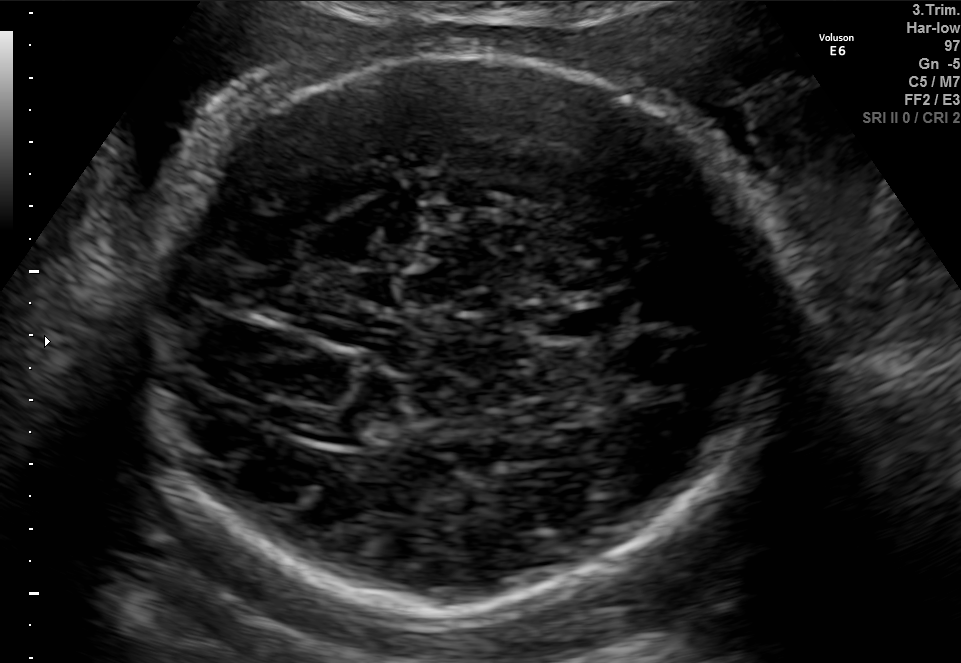
Fetal brain, trans-thalamic plane. Where is the fetal head?

Head bounding box: [144,56,791,619]